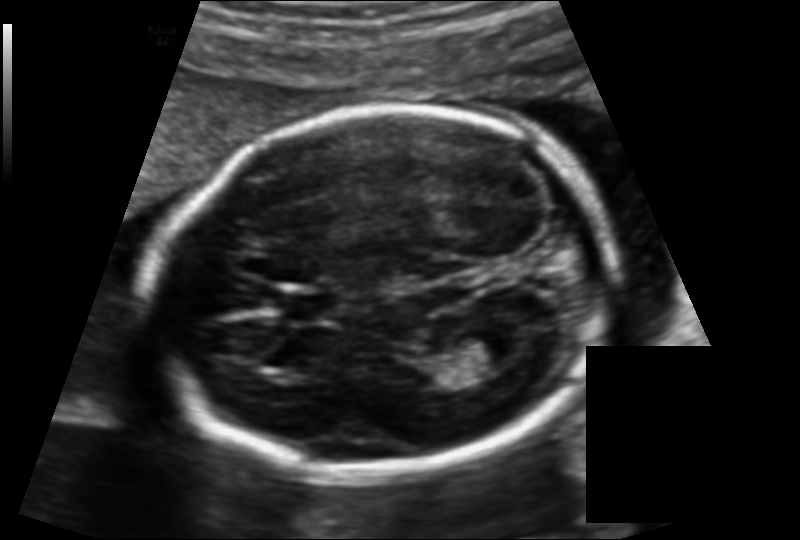
In this fetal head ultrasound, give the bounding box of the cavum septum pellucidum. Image width: 104.7 mm.

[280,291,334,325]